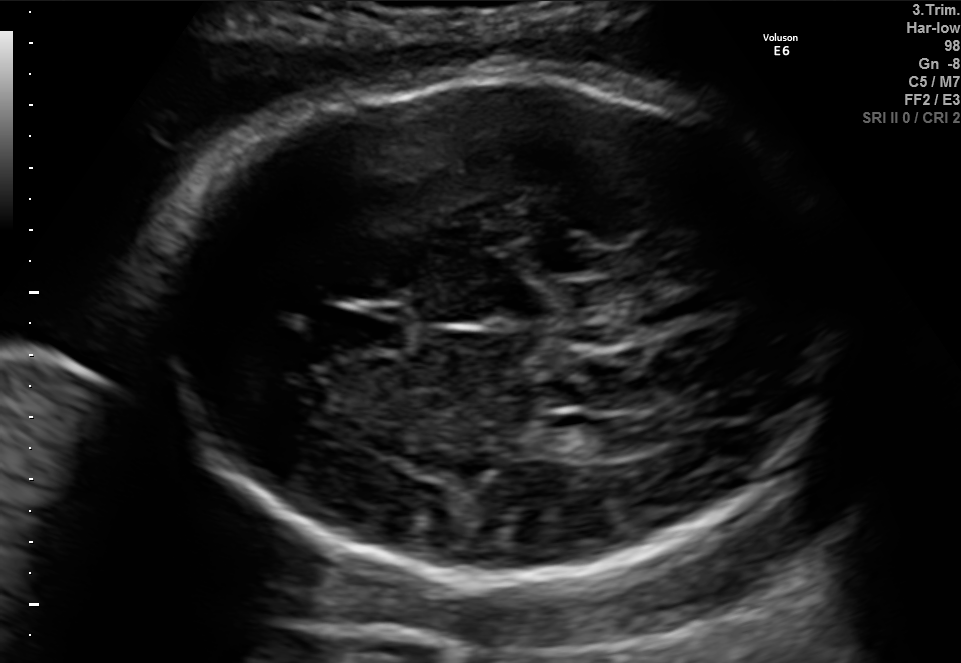
In this fetal brain, trans-ventricular plane, give the bounding box of the cavum septum pellucidum.

[322,302,416,357]